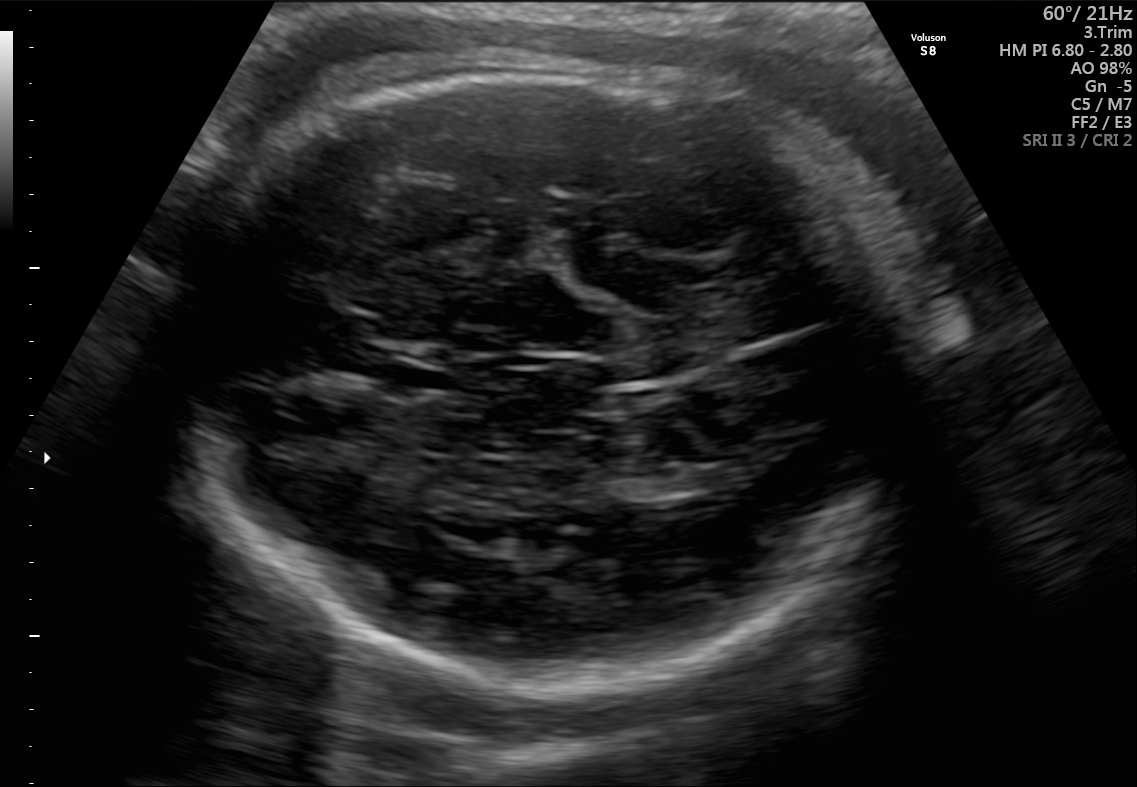
Fetal brain, trans-thalamic plane. Locate the cavum septum pellucidum.

CSP: [380,355,457,396]